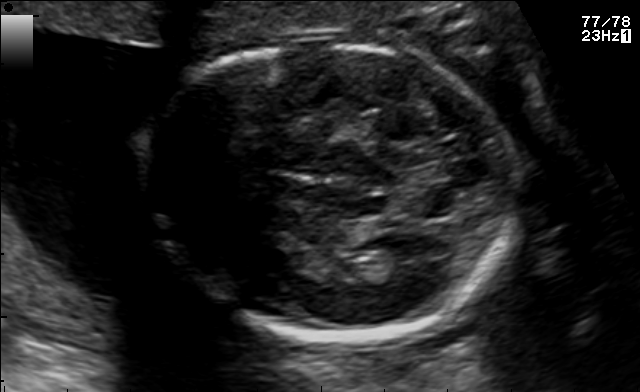
In this fetal brain, trans-thalamic plane, give bounding boxes for the head outline, cavum septum pellucidum (CSP), and lateral ventricle (LV), where visible.

Head: [153,37,517,337]